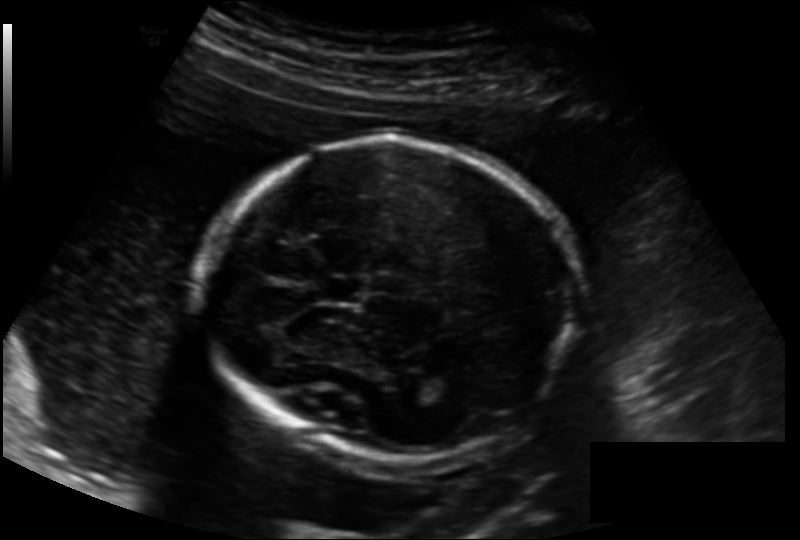
In this fetal head ultrasound, give bounding boxes for the head outline, cavum septum pellucidum (CSP), and lateral ventricle (LV), where visible. Image width: 126.5 mm.

Head: [198,141,574,459]
CSP: [319,279,363,301]